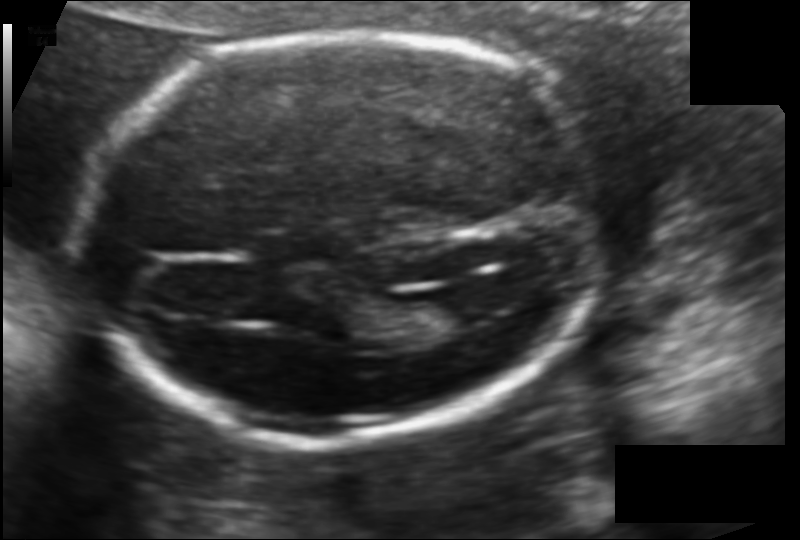
Estimate the fetal head circumference from this 2D ultrasound. Image width: 94.7 mm.

Head circumference: 180.8 mm.